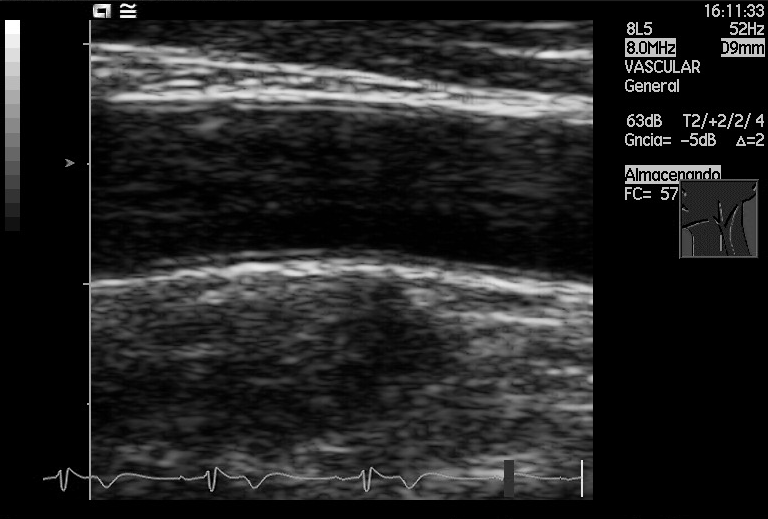
This is a 2D ultrasound frame. Does it show fetal abdomen, fetal brain, fetal femur, fetal thorax, maternal cervix, or other? If it's fetal brain and one of the three standard brain planes (trans-thalamic, trans-cerebellum, trans-ventricular), name which.

Other